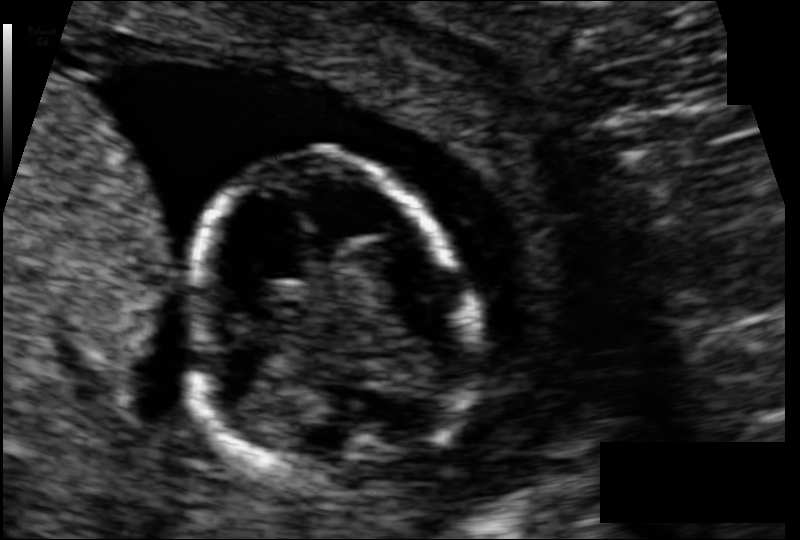
Fetal head ultrasound. Image width: 60.7 mm. Locate the fetal head.

Head: [192,154,466,487]